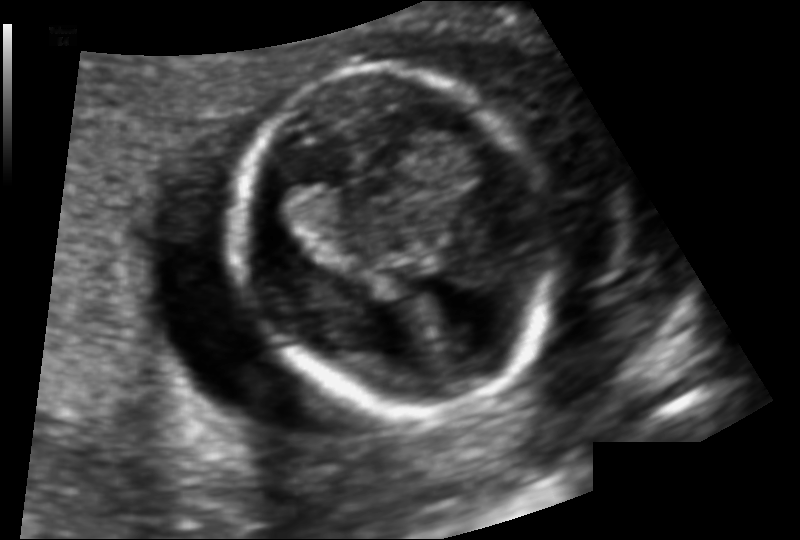
Estimate the fetal head circumference from this 2D ultrasound.

Head circumference: 116.6 mm (image width 85.7 mm).